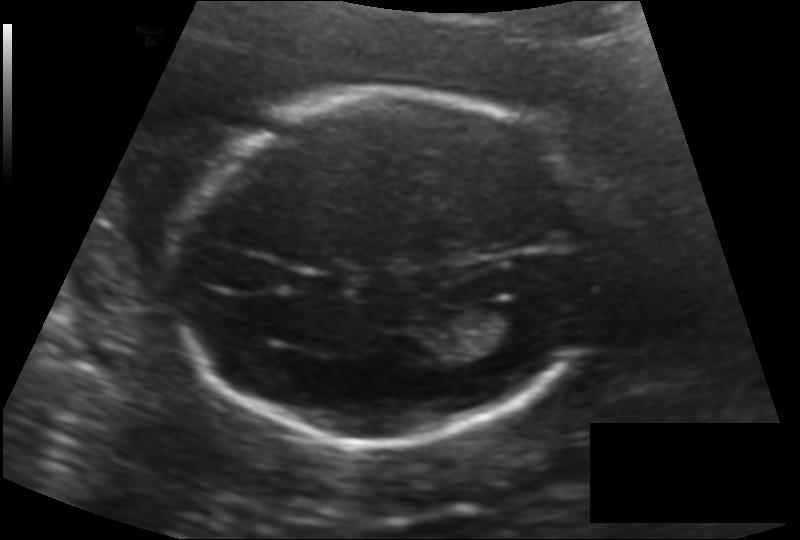
In this fetal head ultrasound, give the bounding box of the lateral ventricle. Image width: 112.2 mm.

[473,303,547,357]